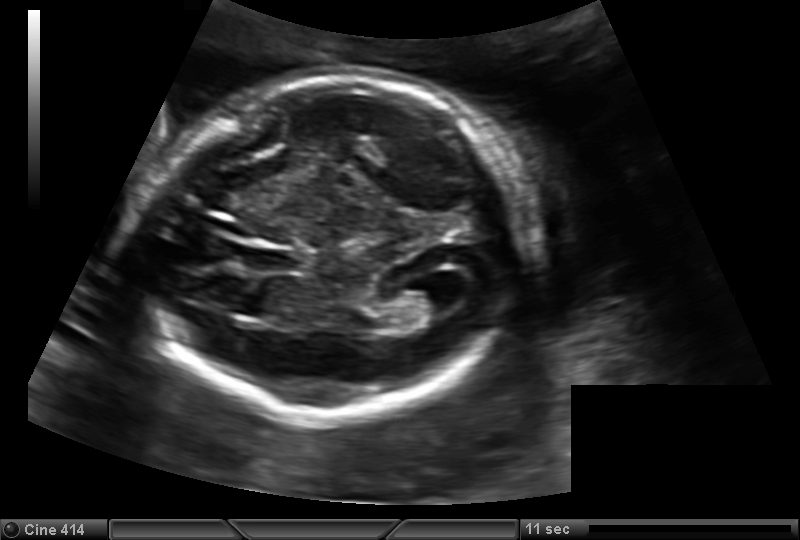
Estimate the fetal head circumference from this 2D ultrasound.

Head circumference: 183.5 mm (image width 120.0 mm).